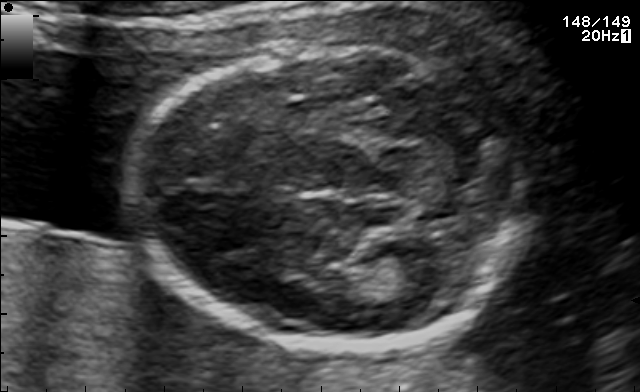
Fetal brain, trans-thalamic plane. Locate the fetal head.

Head: [133,47,521,347]